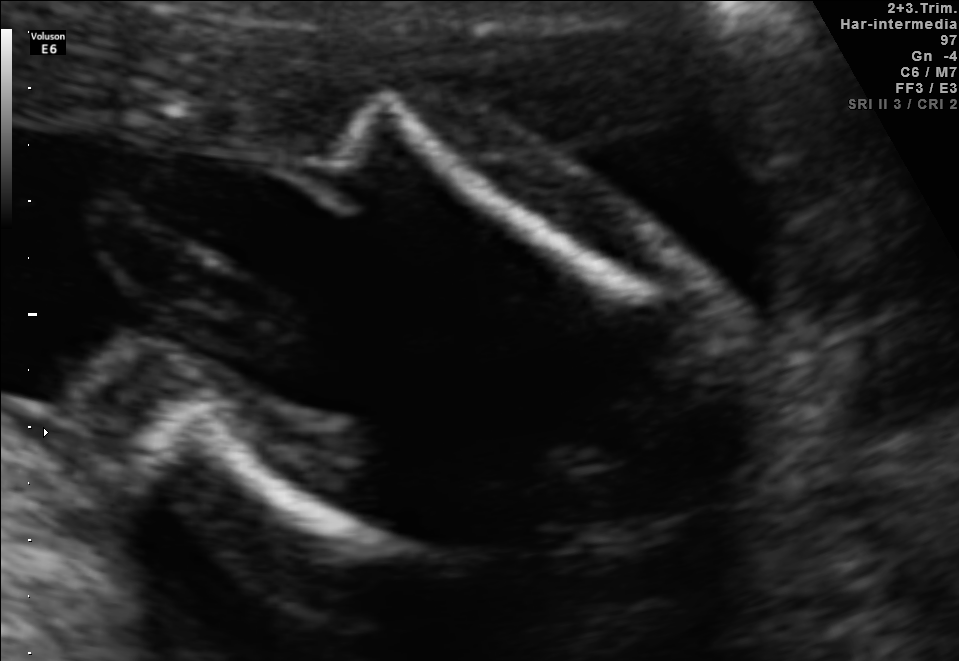
Classify this ultrasound image as one of these — fetal abdomen, fetal brain, fetal femur, fetal thorax, maternal cervix, or other. If it's fetal brain and one of the three standard brain planes (trans-thalamic, trans-cerebellum, trans-ventricular), name which.

Fetal femur